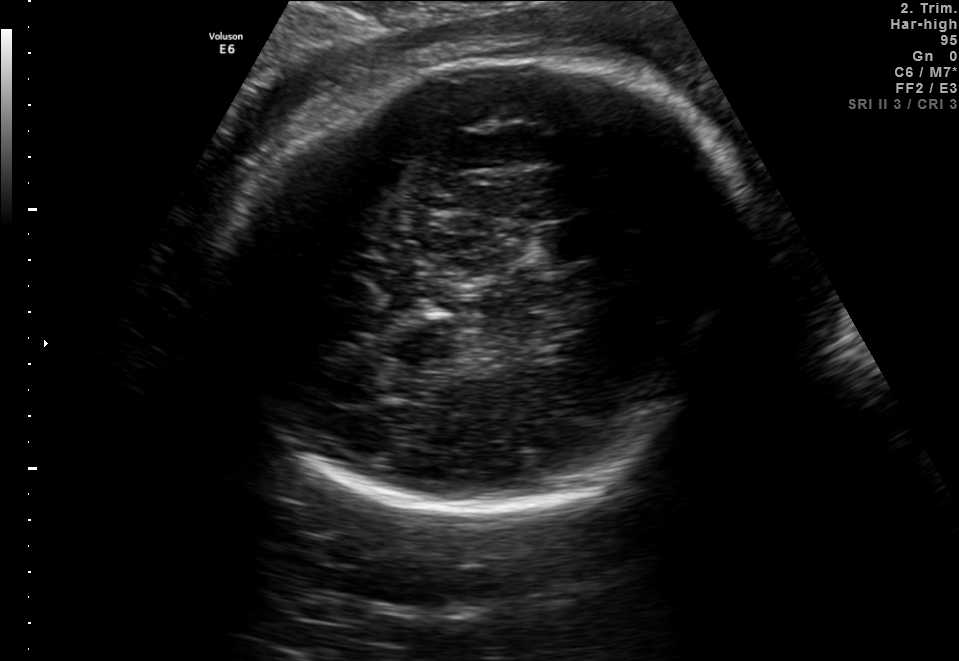
Fetal brain, trans-thalamic plane. Give [x1,y1,x2,y2] bounding boxes for each visible structure among: fetal head, CSP, LV.

Head: [213,62,764,511]
CSP: [536,214,603,268]